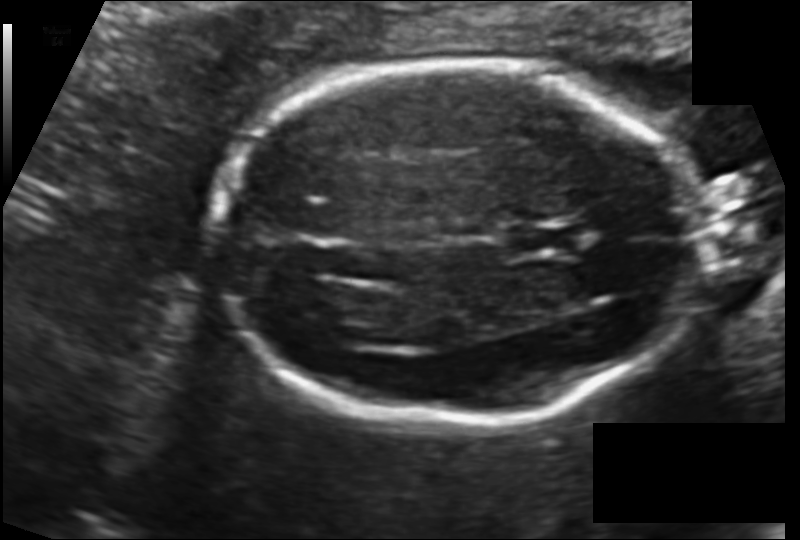
Fetal head ultrasound. Image width: 98.3 mm. Locate the lateral ventricle.

Lateral ventricle: [286,278,369,338]